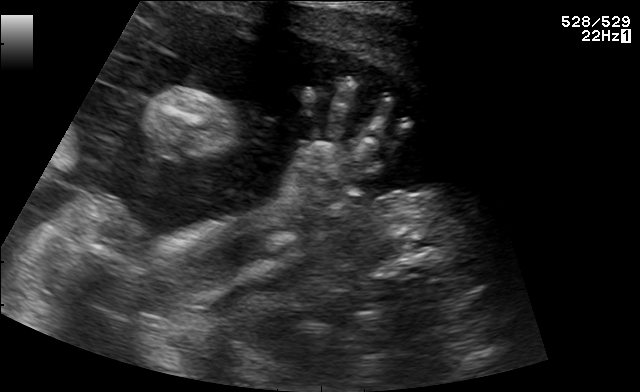
Identify the standard plane in this ultrasound image: fetal abdomen, fetal brain, fetal femur, fetal thorax, maternal cervix, or other. If it's fetal brain and one of the three standard brain planes (trans-thalamic, trans-cerebellum, trans-ventricular), name which.

Other